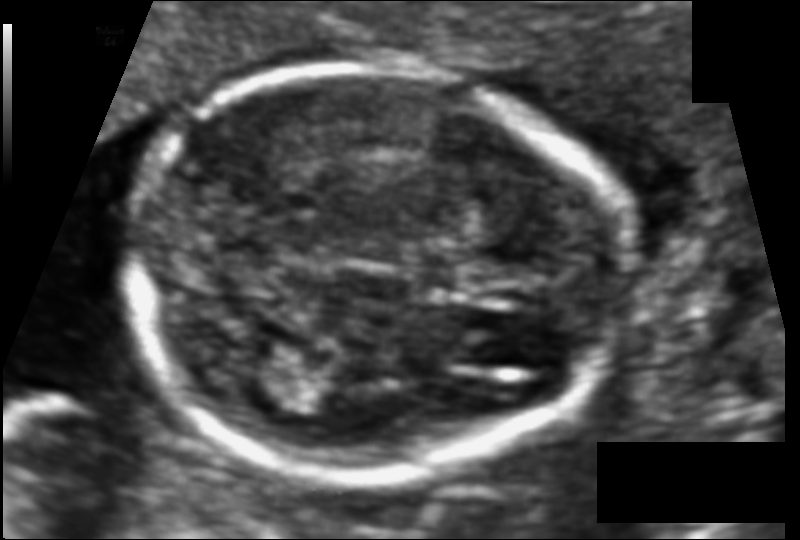
In this fetal head ultrasound, give the bounding box of the fetal head. Image width: 65.0 mm.

[123,65,621,477]